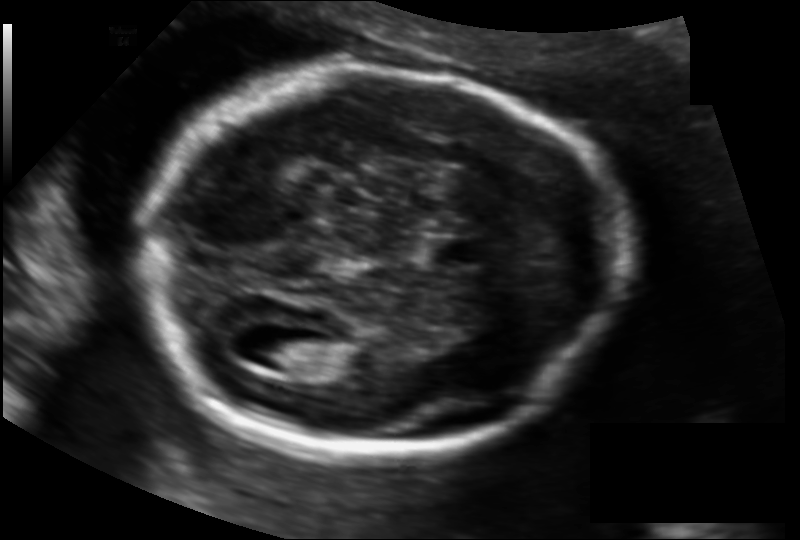
Fetal head ultrasound. Image width: 102.3 mm. Where is the cavum septum pellucidum?

CSP bounding box: [429,236,482,268]